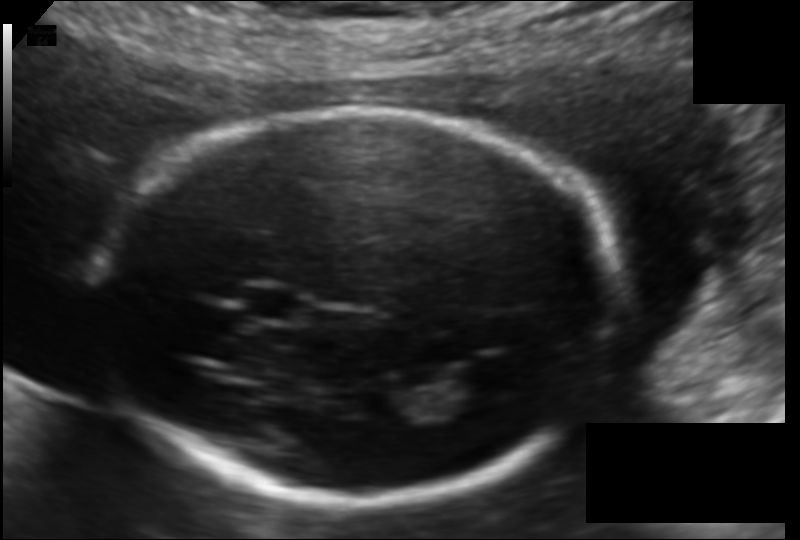
Fetal head ultrasound. Image width: 96.1 mm. Give [x1,y1,x2,y2] bounding boxes for each visible structure among: fetal head, CSP, LV.

Head: [99,113,619,501]
CSP: [242,281,306,323]
Lateral ventricle: [448,353,517,404]